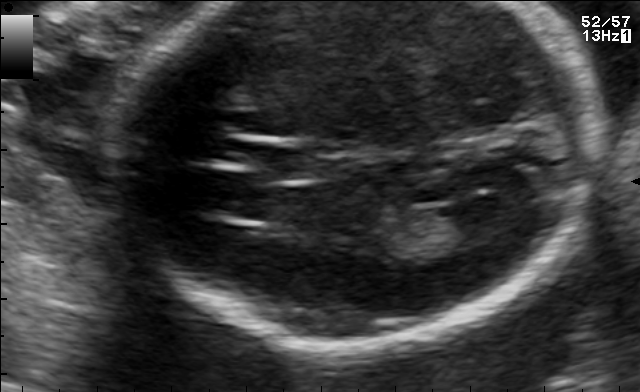
Fetal brain, trans-ventricular plane. Where is the cavum septum pellucidum?

CSP bounding box: [246,144,350,180]